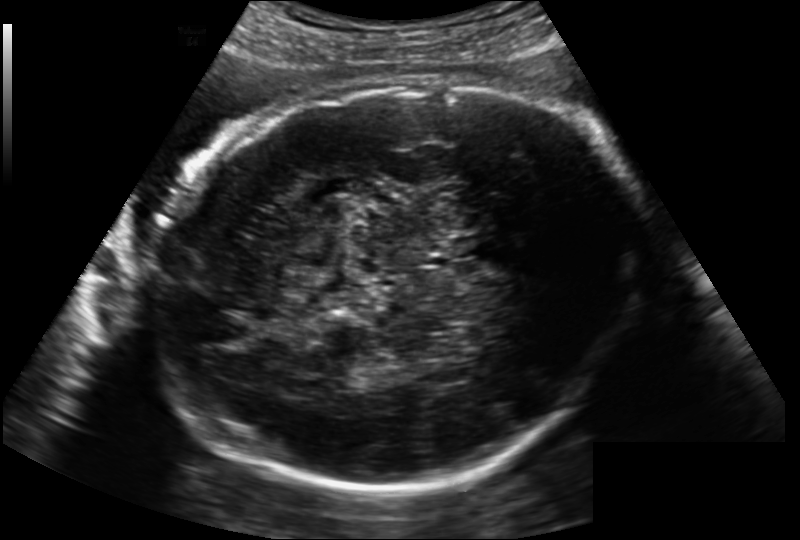
From this fetal ultrasound, estimate the head circumference (image width 161.8 mm).

Head circumference: 294.7 mm.